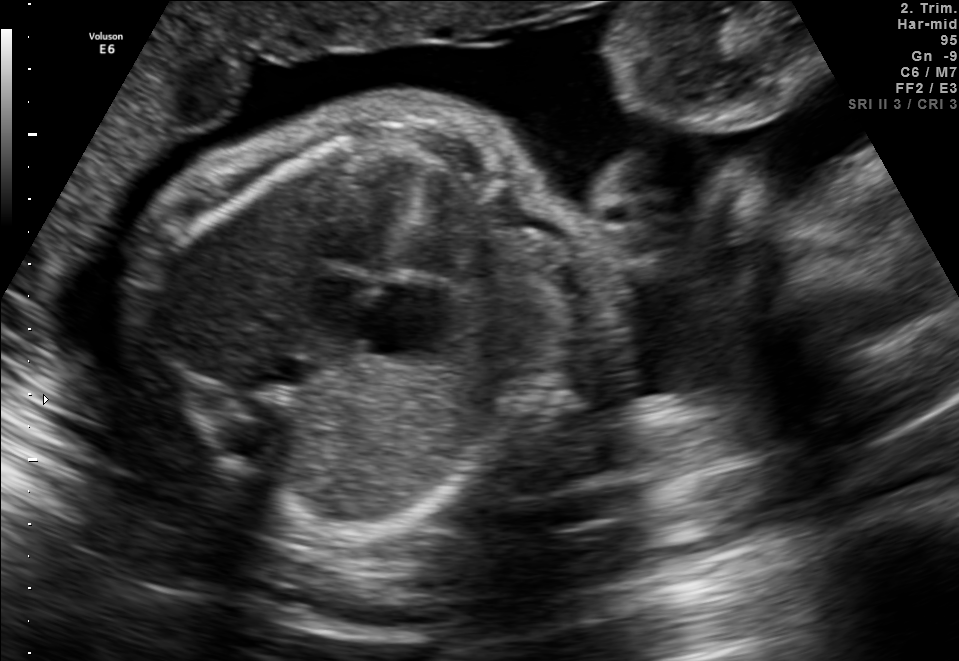
Which standard ultrasound plane is shown: fetal abdomen, fetal brain, fetal femur, fetal thorax, maternal cervix, or other? If it's fetal brain and one of the three standard brain planes (trans-thalamic, trans-cerebellum, trans-ventricular), name which.

Fetal thorax